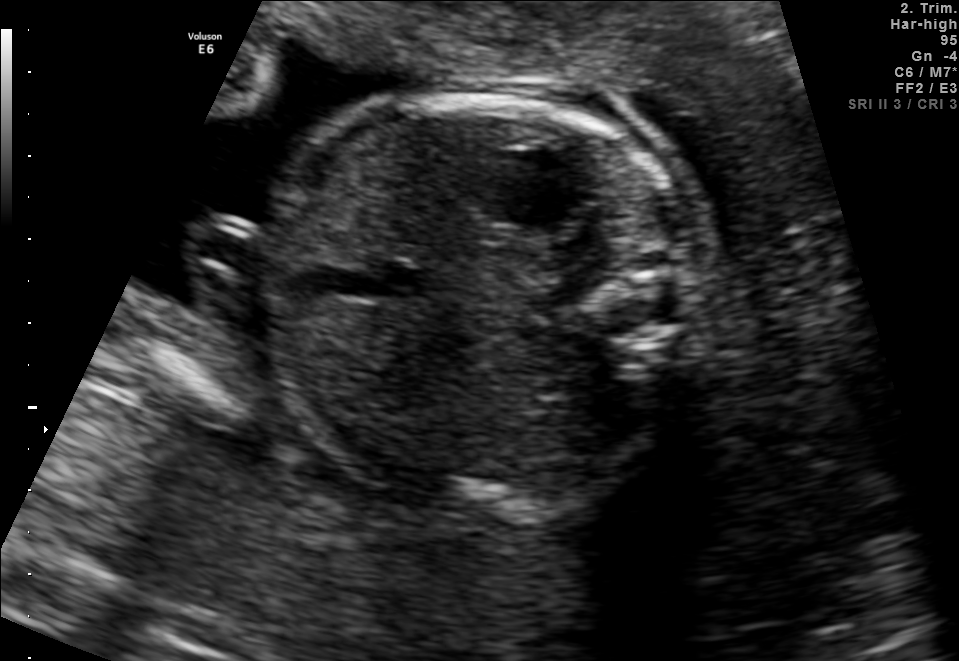
Classify this ultrasound image as one of these — fetal abdomen, fetal brain, fetal femur, fetal thorax, maternal cervix, or other. If it's fetal brain and one of the three standard brain planes (trans-thalamic, trans-cerebellum, trans-ventricular), name which.

Fetal abdomen